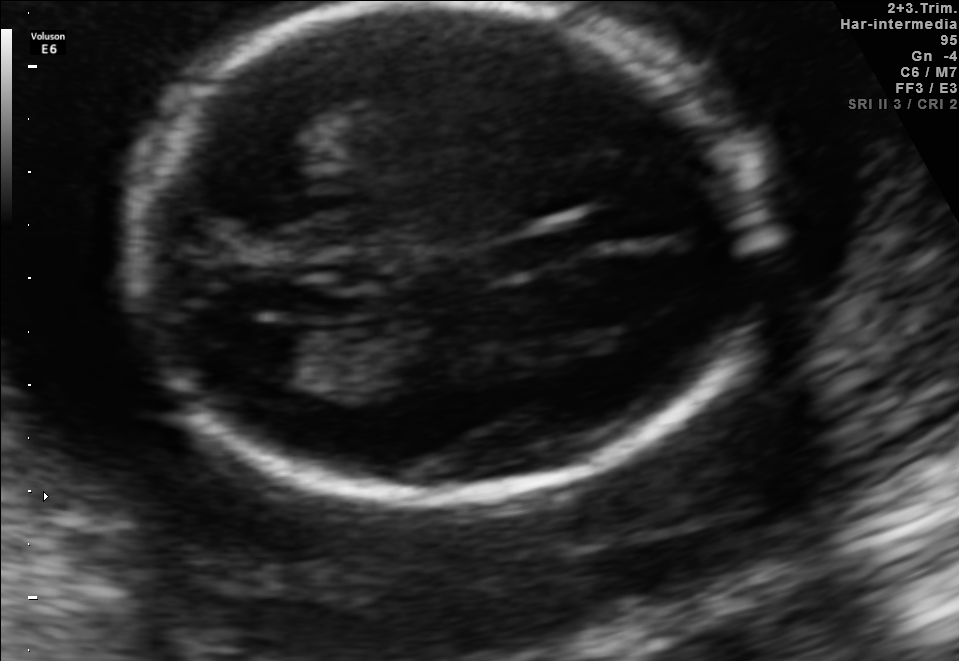
Fetal brain, trans-ventricular plane. Where is the lateral ventricle?

Lateral ventricle bounding box: [222,319,311,380]